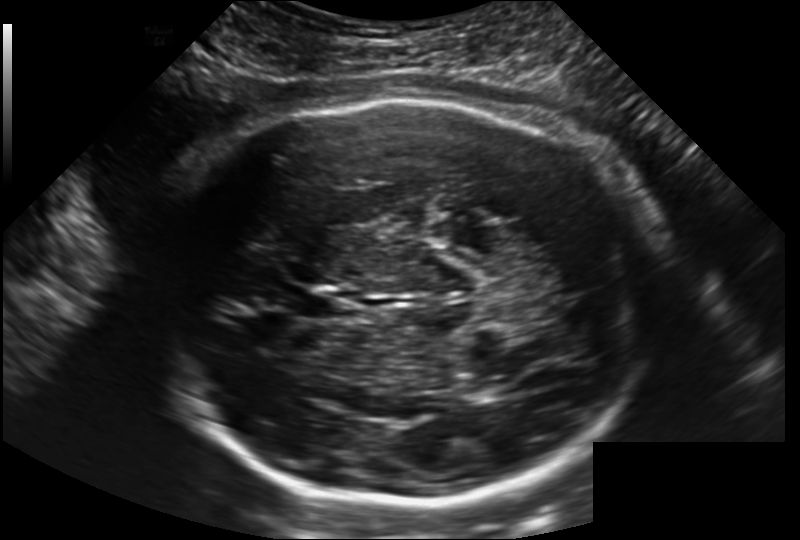
From this fetal ultrasound, estimate the head circumference (image width 161.6 mm).

Head circumference: 294.5 mm.